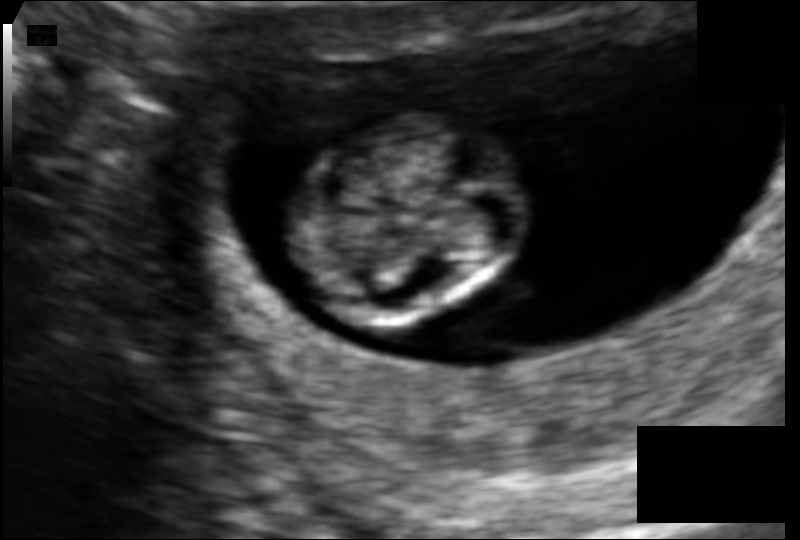
From this fetal ultrasound, estimate the head circumference (image width 66.8 mm).

Head circumference: 59.4 mm.